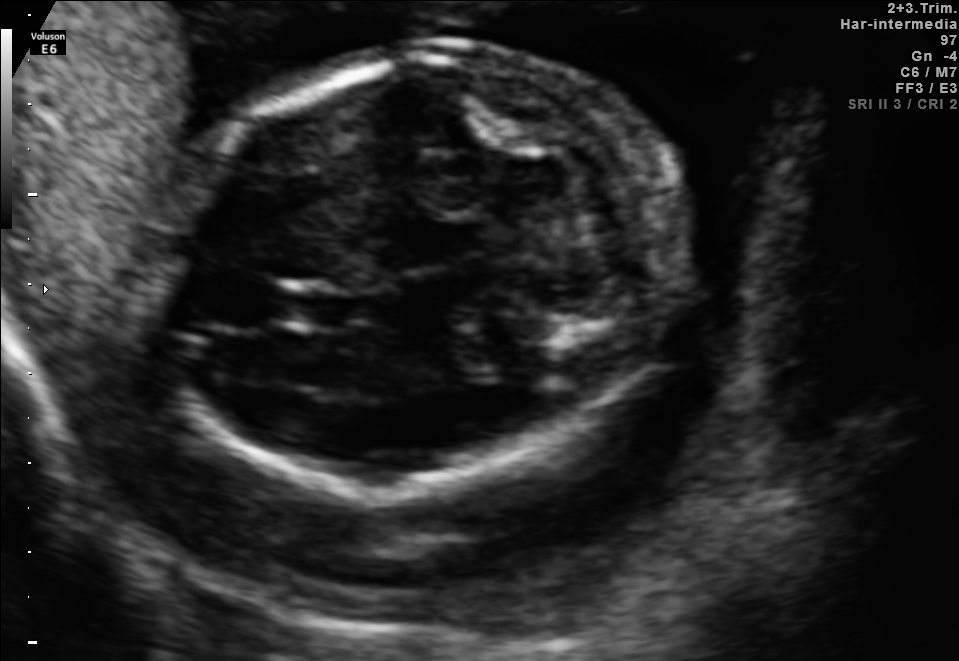
In this fetal brain, trans-cerebellum plane, give bounding boxes for the head outline, cavum septum pellucidum (CSP), and lateral ventricle (LV), where visible.

Head: [146,54,685,485]
CSP: [278,283,352,331]